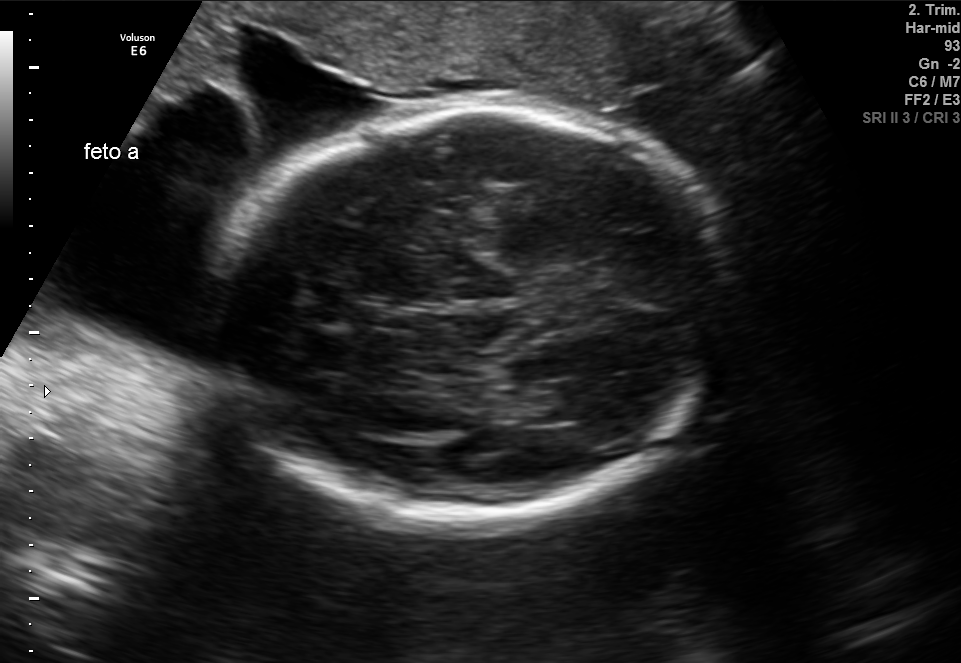
In this fetal brain, trans-thalamic plane, give bounding boxes for the head outline, cavum septum pellucidum (CSP), and lateral ventricle (LV), where visible.

Head: [219,108,728,513]
Lateral ventricle: [529,376,609,428]